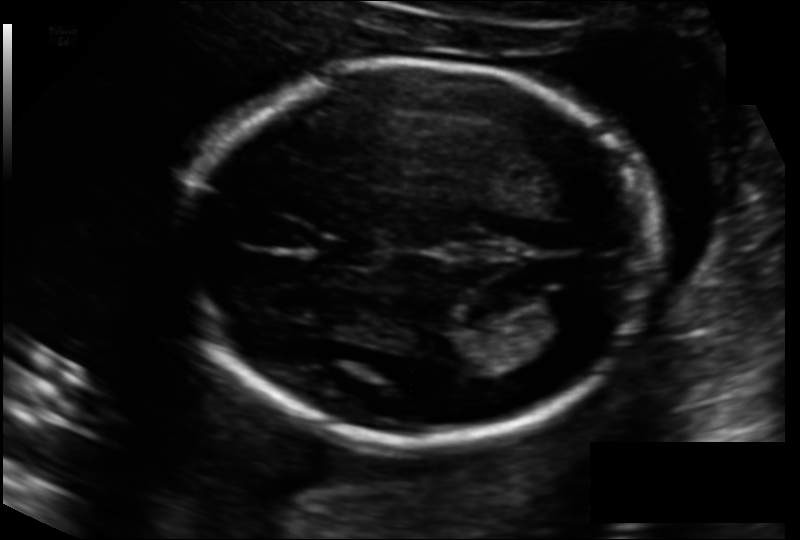
Measure the fetal head circumference shown in this ultrasound image. Image width: 106.6 mm.

Head circumference: 182.9 mm.